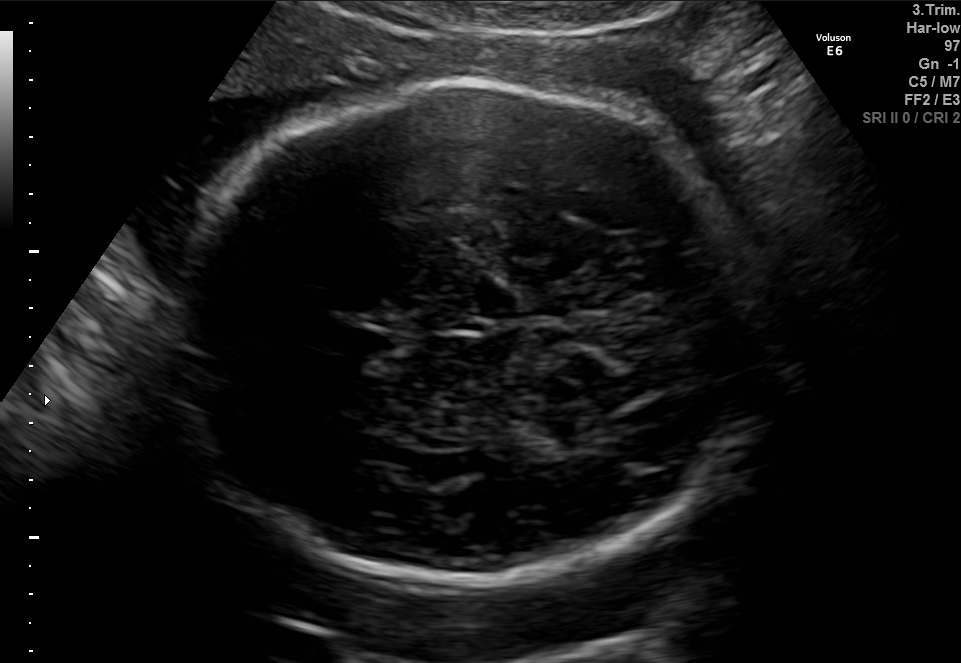
Which standard ultrasound plane is shown: fetal abdomen, fetal brain, fetal femur, fetal thorax, maternal cervix, or other? If it's fetal brain and one of the three standard brain planes (trans-thalamic, trans-cerebellum, trans-ventricular), name which.

Fetal brain (trans-thalamic plane)